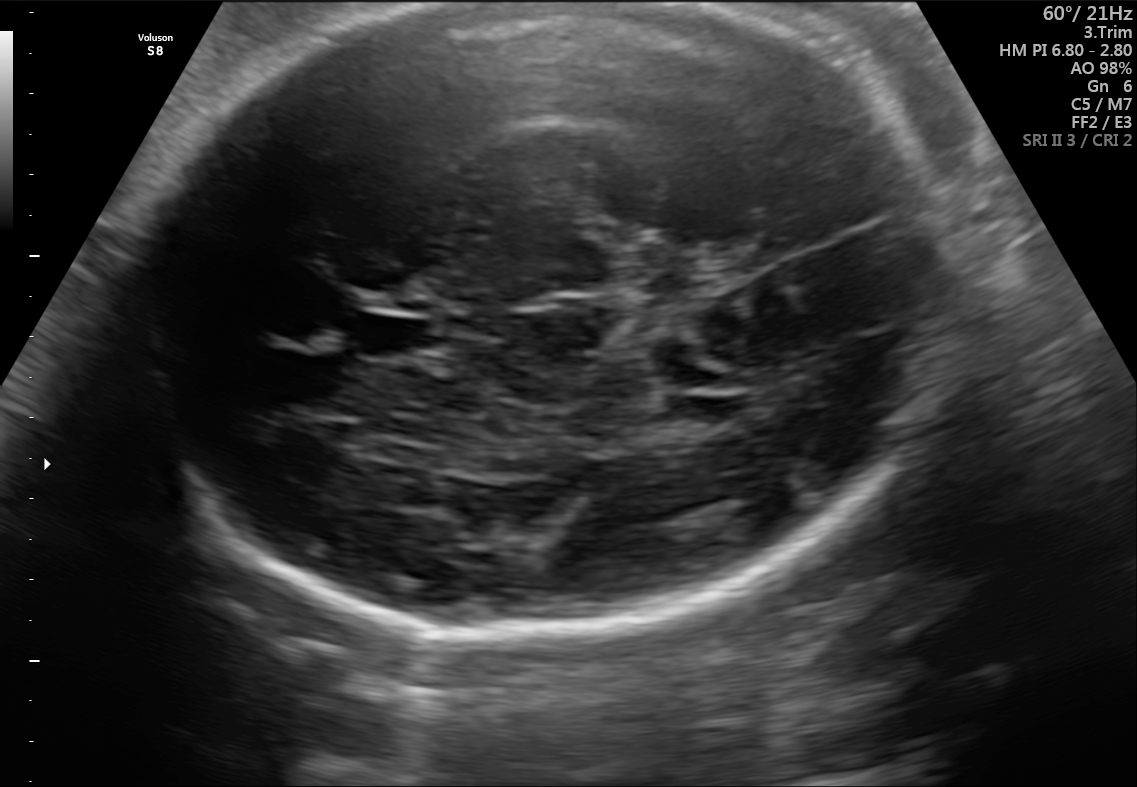
This is a 2D ultrasound frame. Does it show fetal abdomen, fetal brain, fetal femur, fetal thorax, maternal cervix, or other? If it's fetal brain and one of the three standard brain planes (trans-thalamic, trans-cerebellum, trans-ventricular), name which.

Fetal brain (trans-thalamic plane)